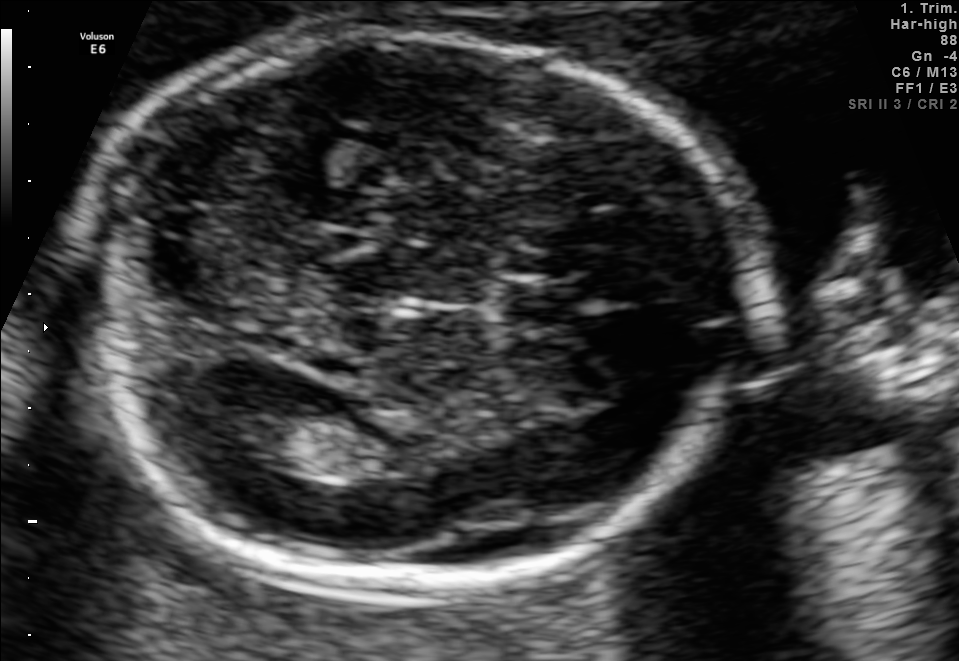
Fetal brain, trans-ventricular plane. Where is the lateral ventricle?

Lateral ventricle bounding box: [216,389,324,473]